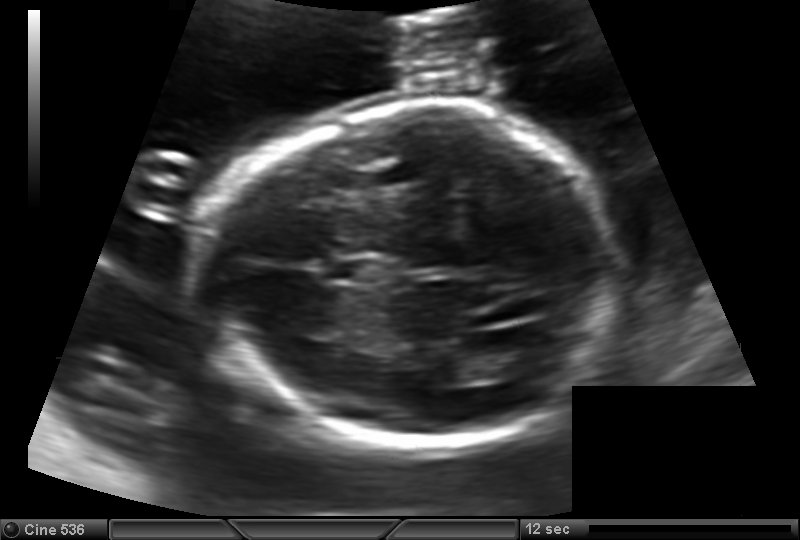
Fetal head ultrasound. Image width: 115.2 mm. Where is the fetal head?

Head bounding box: [201,104,619,449]